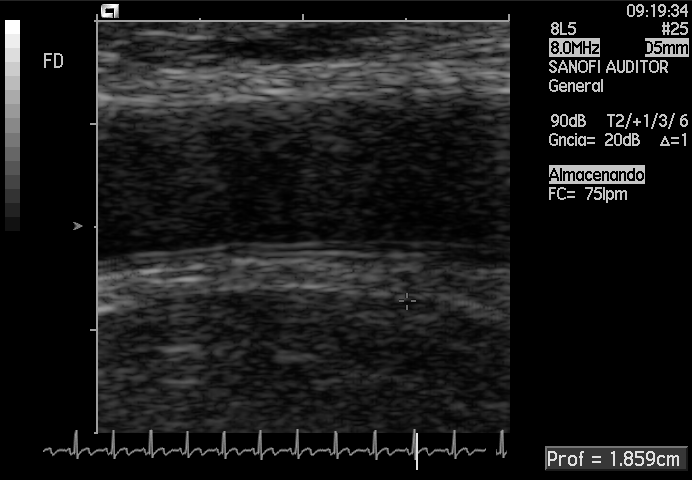
Which standard ultrasound plane is shown: fetal abdomen, fetal brain, fetal femur, fetal thorax, maternal cervix, or other? If it's fetal brain and one of the three standard brain planes (trans-thalamic, trans-cerebellum, trans-ventricular), name which.

Other